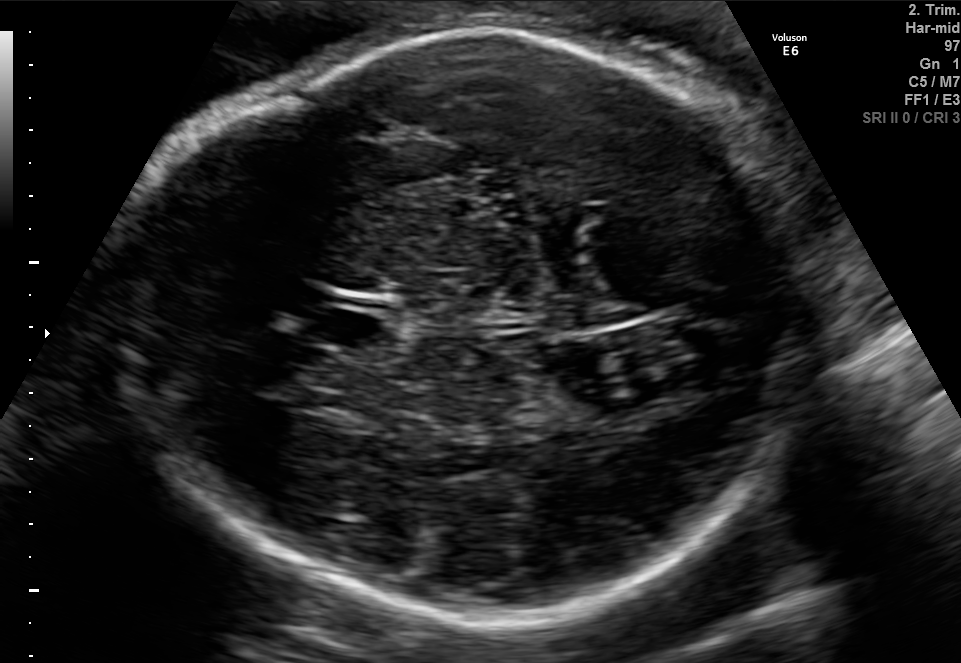
Fetal brain, trans-thalamic plane. Give [x1,y1,x2,y2] bounding boxes for each visible structure among: fetal head, CSP, LV.

Head: [112,29,835,630]
CSP: [303,300,388,354]